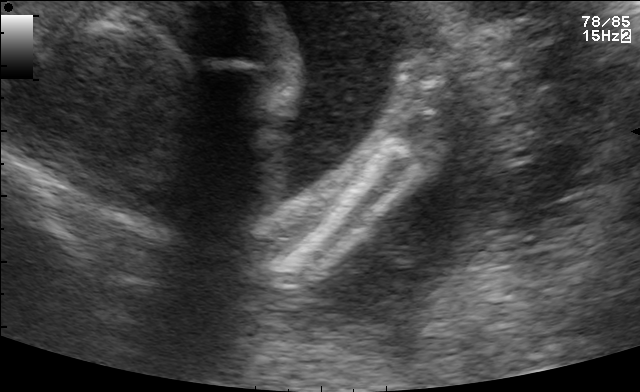
This is a 2D ultrasound frame. Does it show fetal abdomen, fetal brain, fetal femur, fetal thorax, maternal cervix, or other? If it's fetal brain and one of the three standard brain planes (trans-thalamic, trans-cerebellum, trans-ventricular), name which.

Other